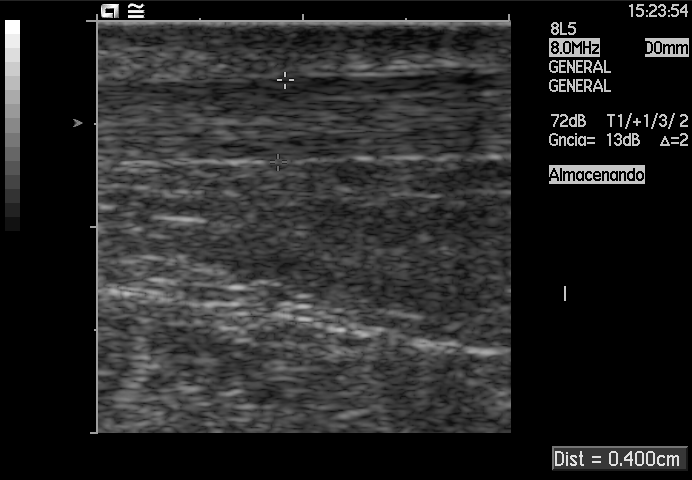
Which standard ultrasound plane is shown: fetal abdomen, fetal brain, fetal femur, fetal thorax, maternal cervix, or other? If it's fetal brain and one of the three standard brain planes (trans-thalamic, trans-cerebellum, trans-ventricular), name which.

Other